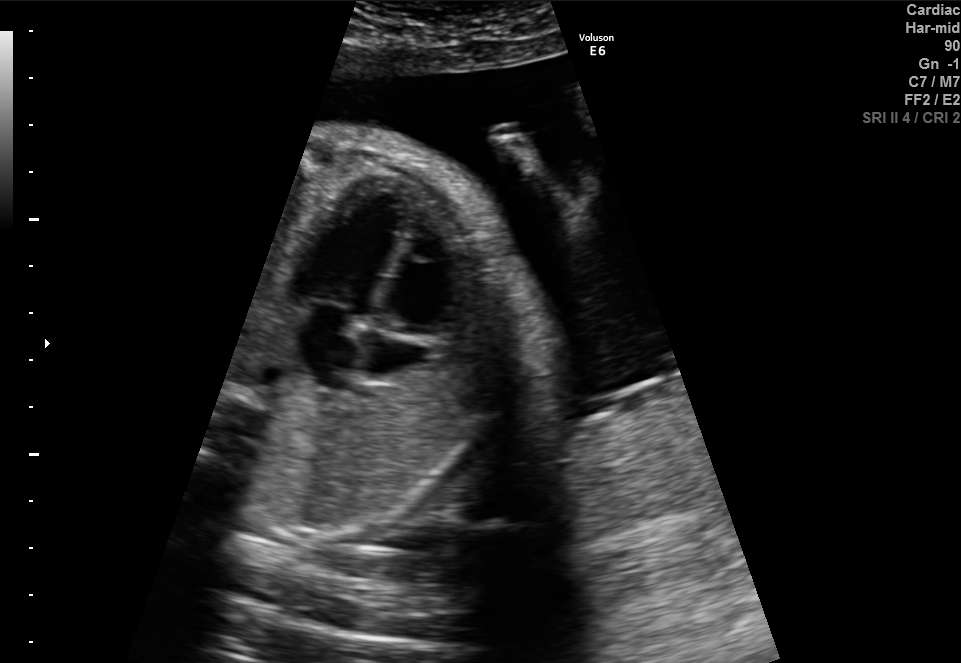
Which standard ultrasound plane is shown: fetal abdomen, fetal brain, fetal femur, fetal thorax, maternal cervix, or other? If it's fetal brain and one of the three standard brain planes (trans-thalamic, trans-cerebellum, trans-ventricular), name which.

Fetal thorax